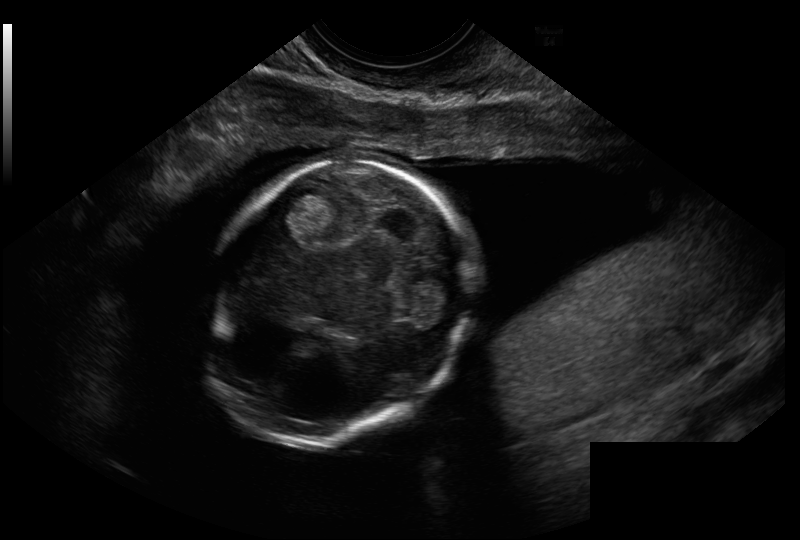
In this fetal head ultrasound, give the bounding box of the fetal head. Image width: 91.5 mm.

[204,161,470,448]